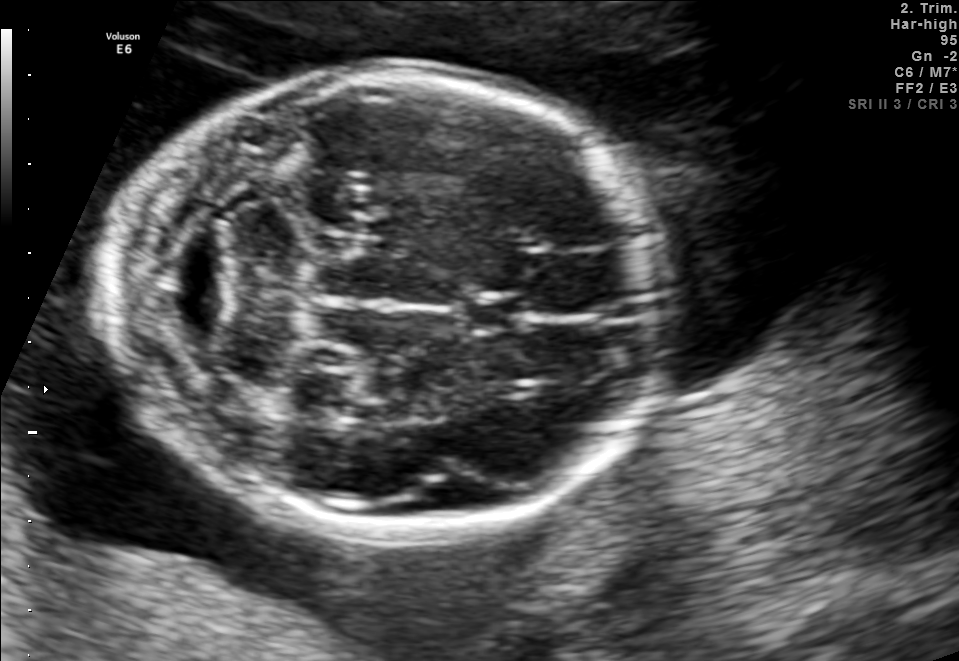
In this fetal brain, trans-cerebellum plane, give the bounding box of the fetal head.

[111,72,668,531]